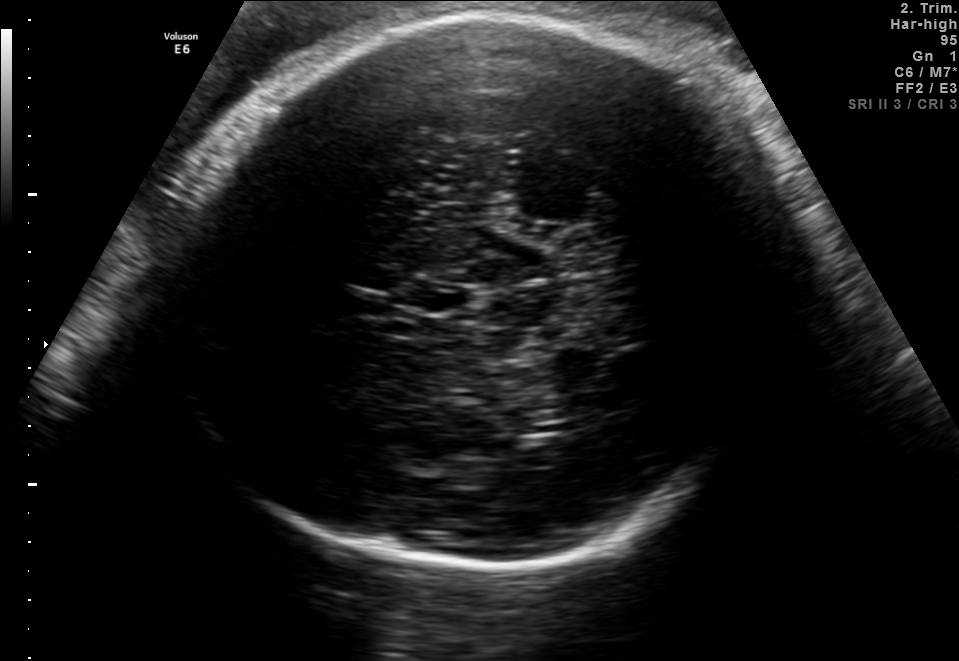
In this fetal brain, trans-thalamic plane, give bounding boxes for the head outline, cavum septum pellucidum (CSP), and lateral ventricle (LV), where visible.

Head: [169,15,780,578]
CSP: [404,279,460,316]